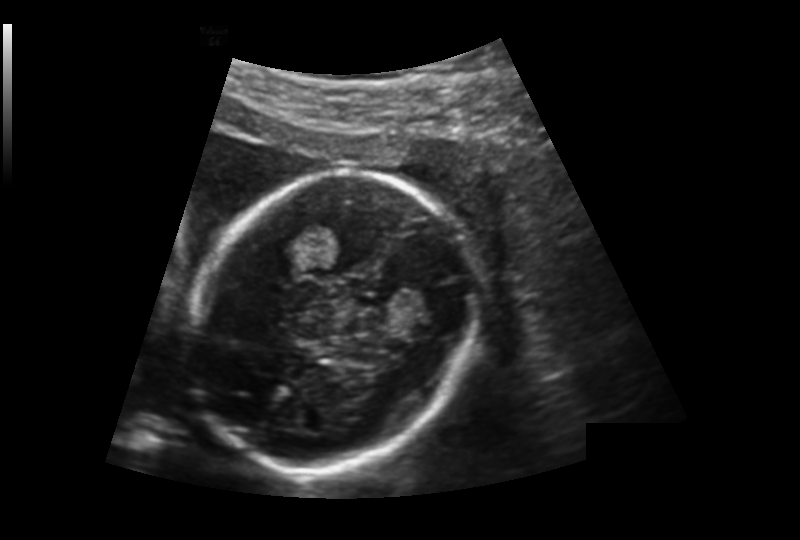
Fetal head ultrasound. Image width: 140.4 mm. Locate the fetal head.

Head: [196,172,474,473]